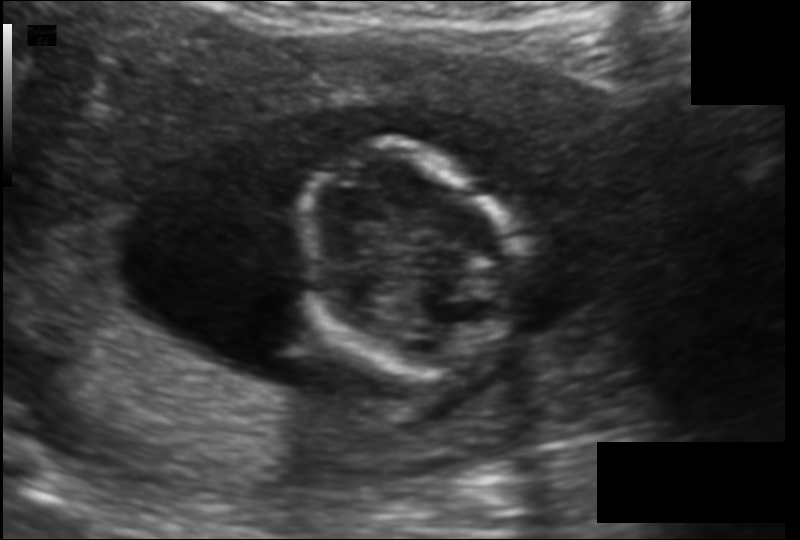
Fetal head ultrasound. Image width: 103.9 mm. Locate the fetal head.

Head: [298,142,516,382]